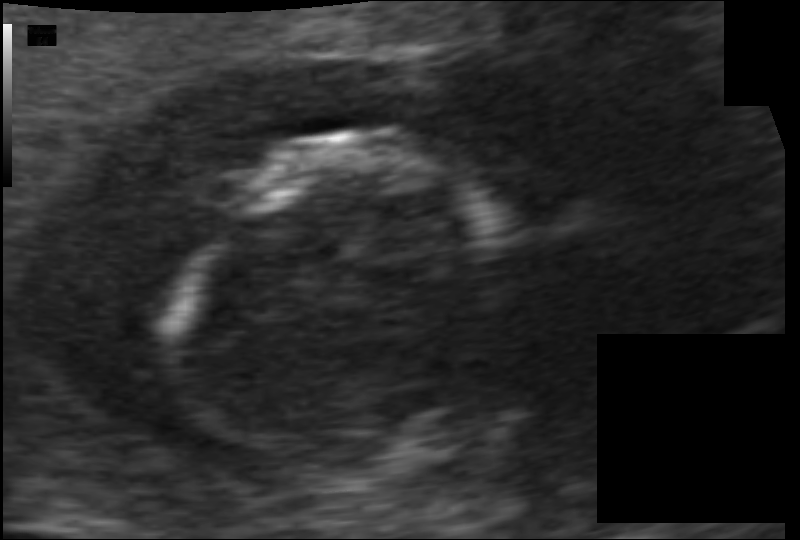
Fetal head ultrasound. Image width: 55.9 mm. Give [x1,y1,x2,y2] bounding boxes for each visible structure among: fetal head, CSP, LV.

Head: [180,135,496,457]